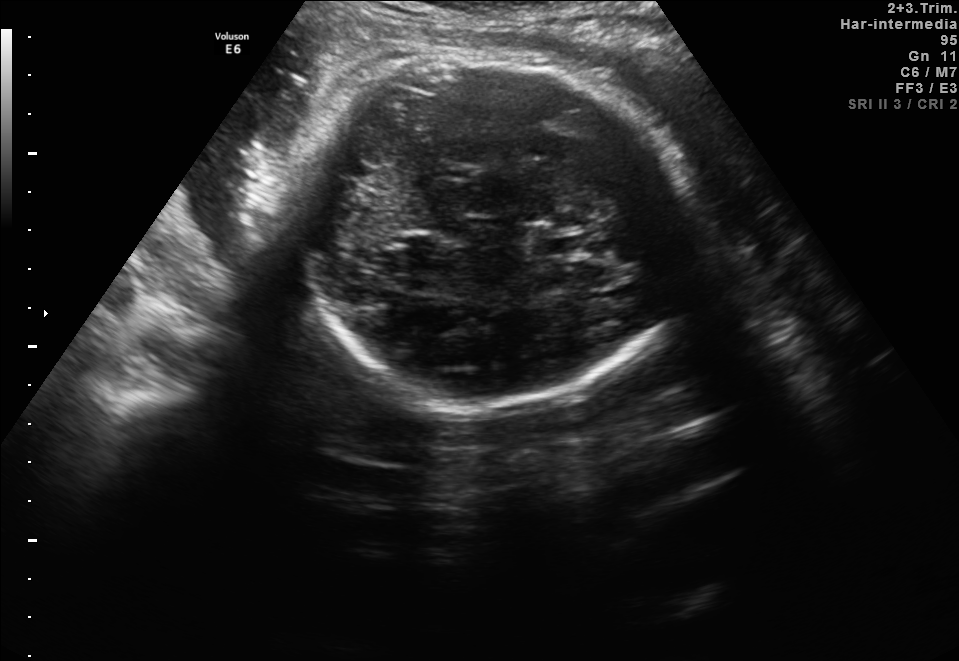
In this fetal brain, trans-thalamic plane, give the bounding box of the cavum septum pellucidum.

[532,233,590,257]